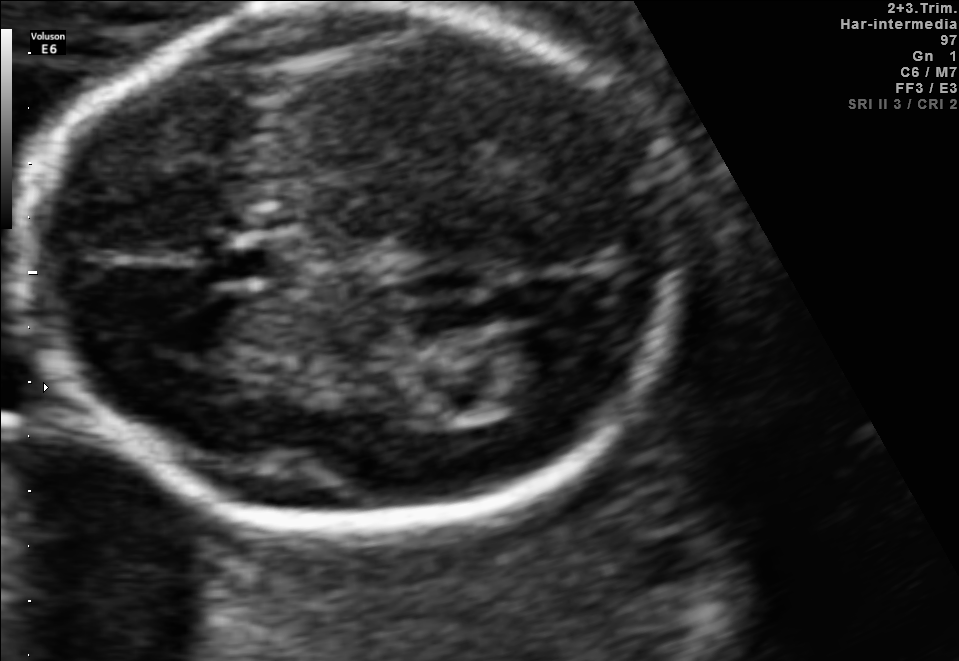
This is a 2D ultrasound frame. Does it show fetal abdomen, fetal brain, fetal femur, fetal thorax, maternal cervix, or other? If it's fetal brain and one of the three standard brain planes (trans-thalamic, trans-cerebellum, trans-ventricular), name which.

Fetal brain (trans-thalamic plane)